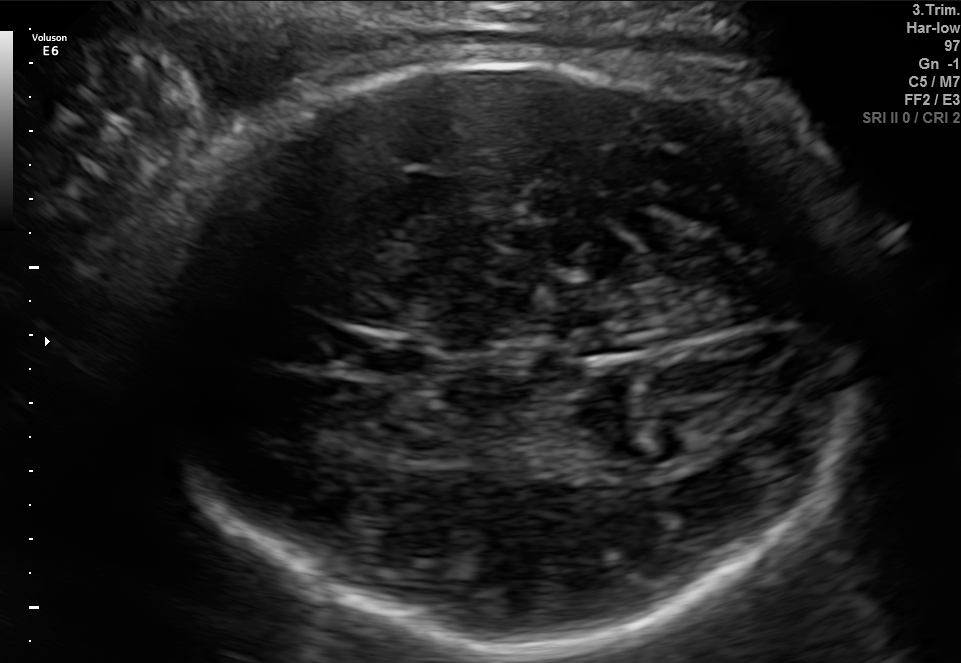
Fetal brain, trans-thalamic plane. Where is the fetal head?

Head bounding box: [153,61,856,652]